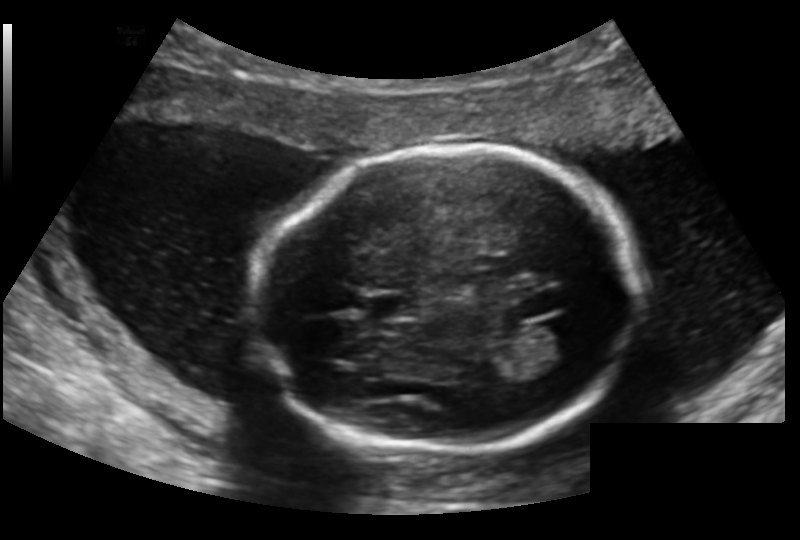
In this fetal head ultrasound, give the bounding box of the fetal head. Image width: 127.4 mm.

[254,146,638,453]